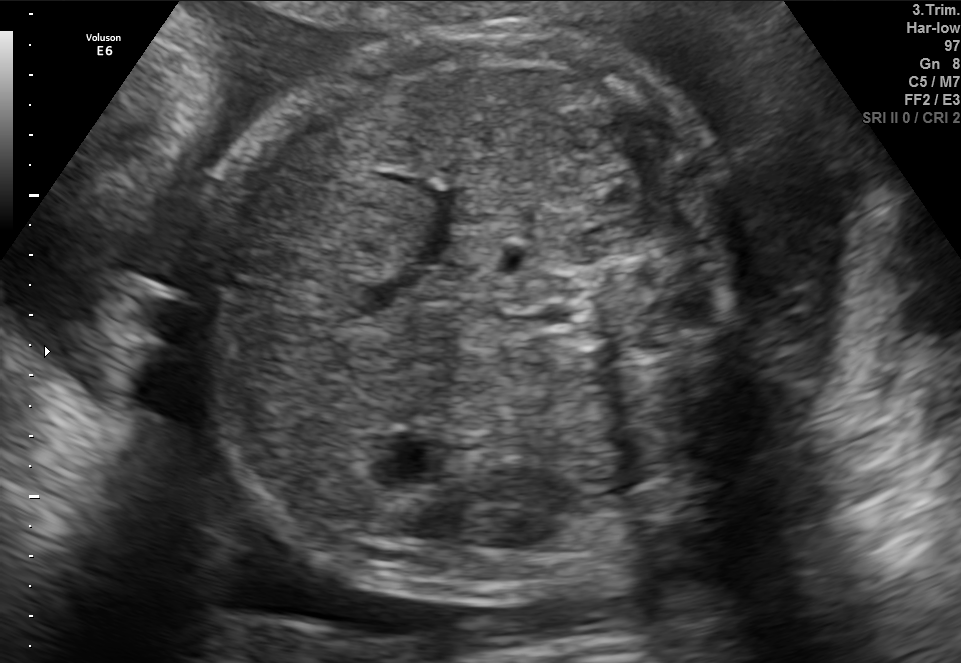
Classify this ultrasound image as one of these — fetal abdomen, fetal brain, fetal femur, fetal thorax, maternal cervix, or other. If it's fetal brain and one of the three standard brain planes (trans-thalamic, trans-cerebellum, trans-ventricular), name which.

Fetal abdomen